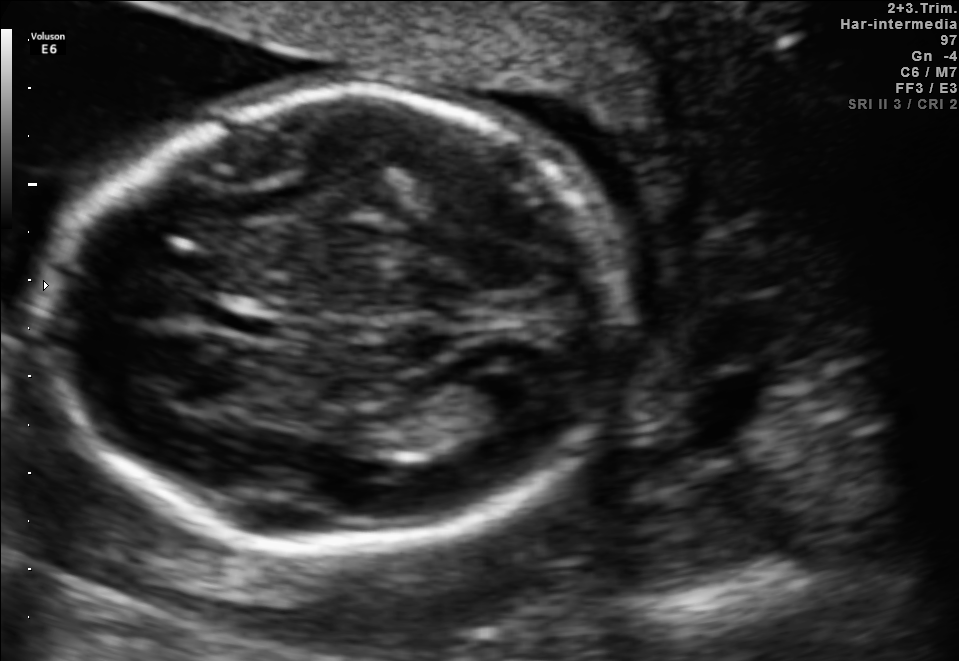
In this fetal brain, trans-ventricular plane, give the bounding box of the cavum septum pellucidum.

[213,307,280,341]